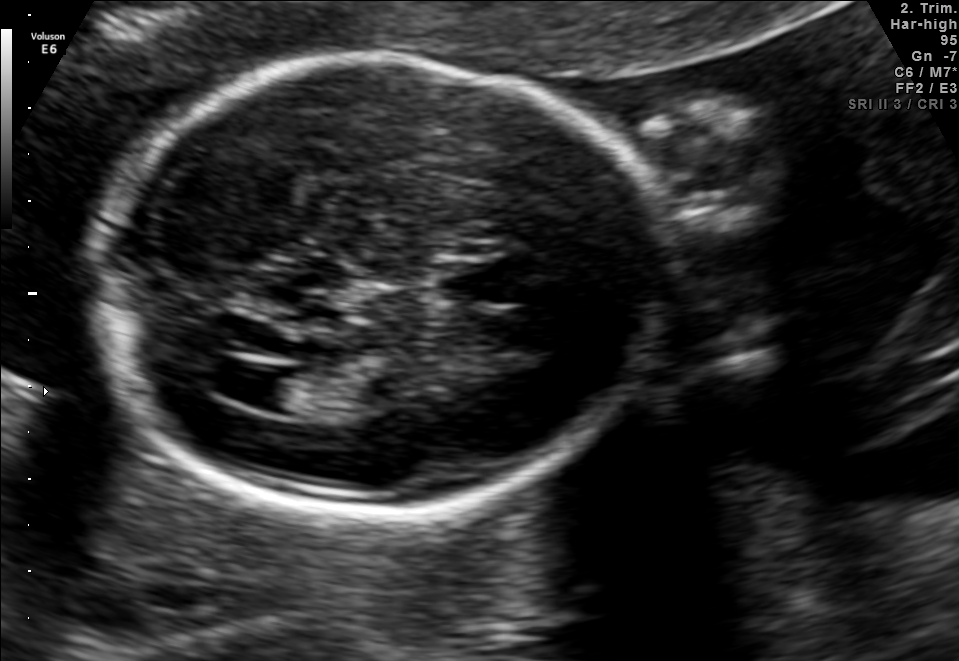
Fetal brain, trans-ventricular plane. Locate the fetal head and, if visible, the cavum septum pellucidum (CSP) and lateral ventricle (LV). Give bounding boxes as [x1,y1,x2,y2].

Head: [84,49,685,522]
CSP: [426,261,527,303]
Lateral ventricle: [210,356,303,417]